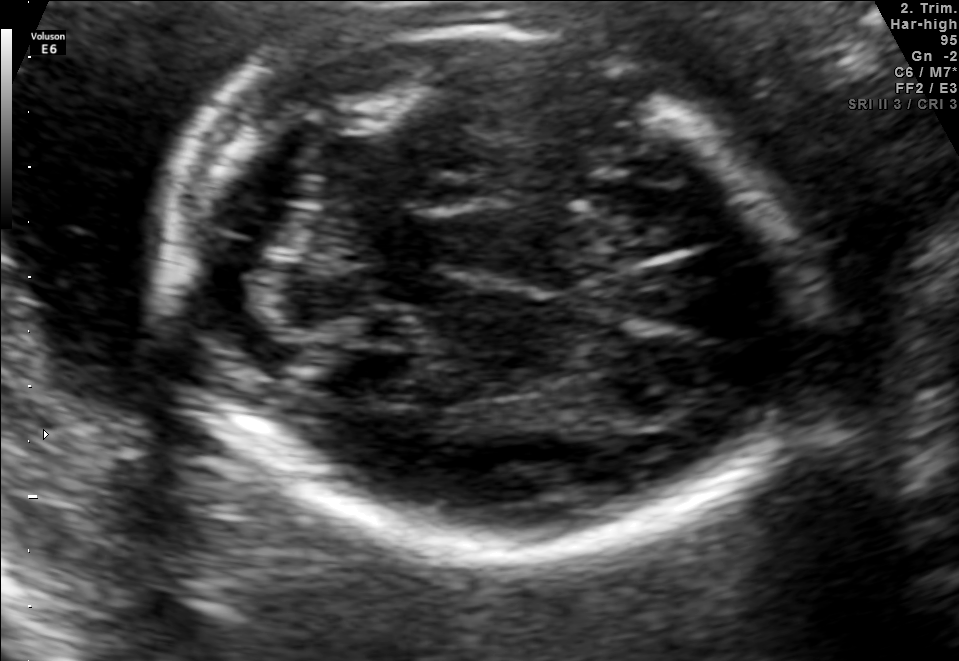
Fetal brain, trans-cerebellum plane. Where is the fetal head?

Head bounding box: [159,20,792,557]